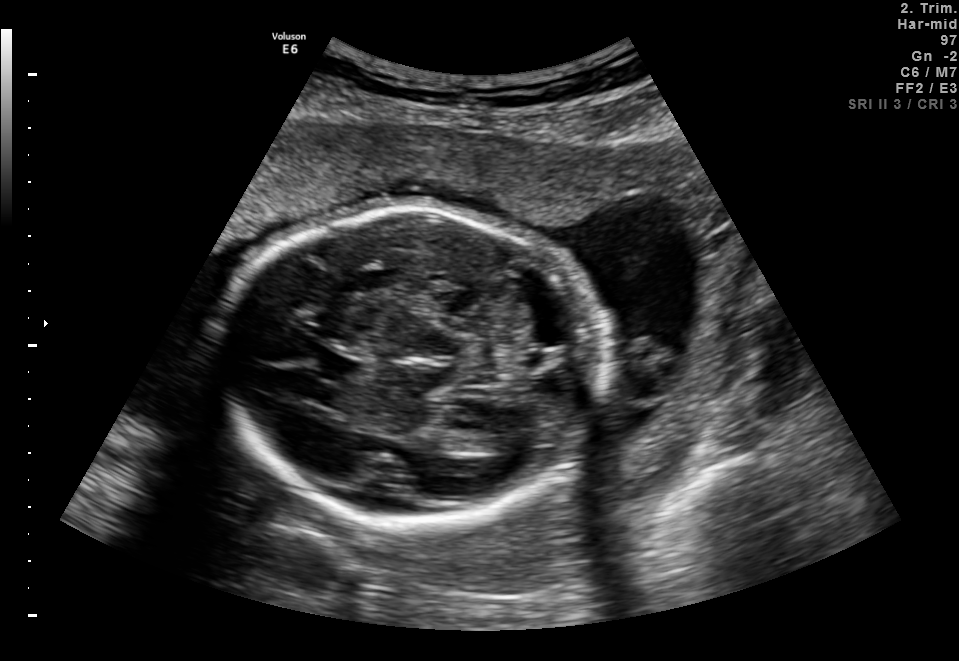
Fetal brain, trans-thalamic plane. Locate the cavum septum pellucidum.

CSP: [309,347,364,387]